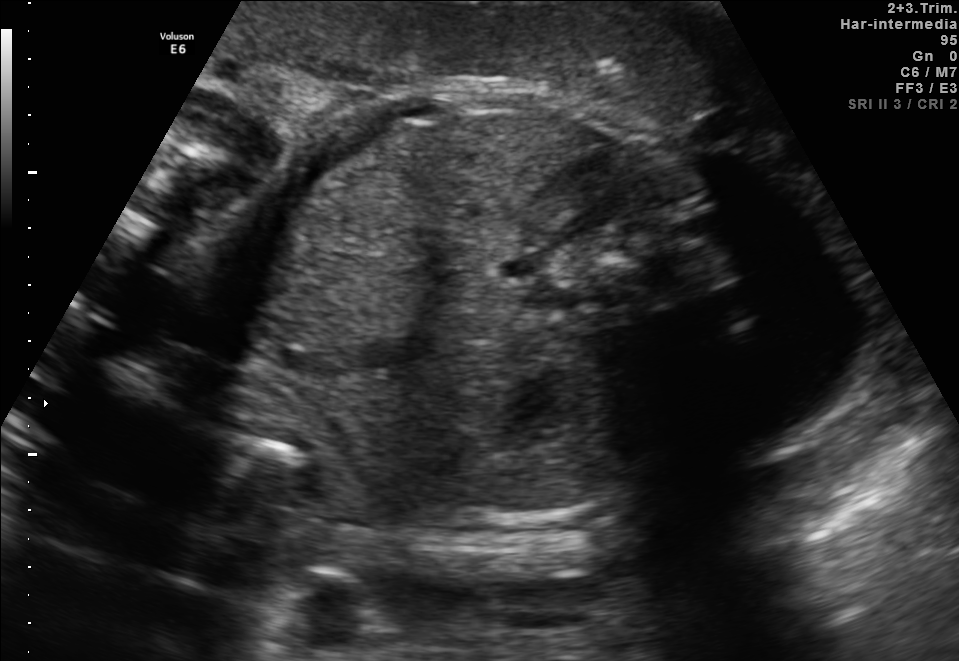
Which standard ultrasound plane is shown: fetal abdomen, fetal brain, fetal femur, fetal thorax, maternal cervix, or other? If it's fetal brain and one of the three standard brain planes (trans-thalamic, trans-cerebellum, trans-ventricular), name which.

Fetal abdomen